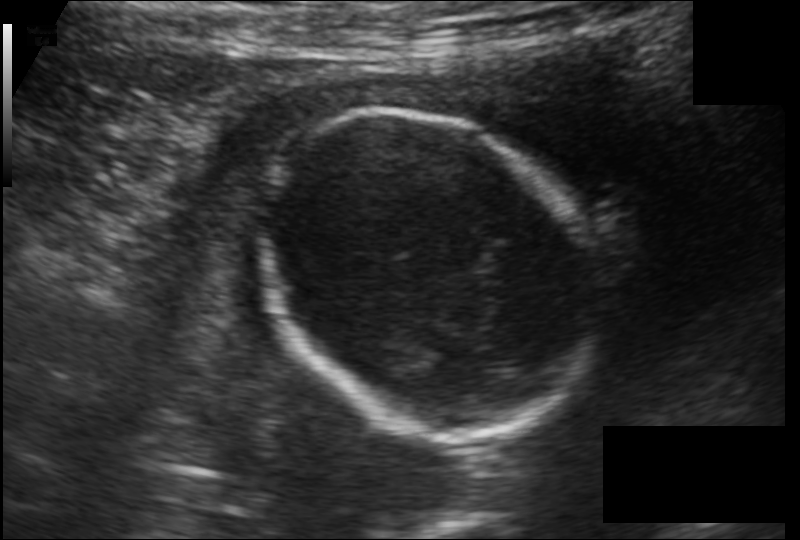
Measure the fetal head circumference shown in this ultrasound image. Image width: 116.2 mm.

Head circumference: 155.6 mm.